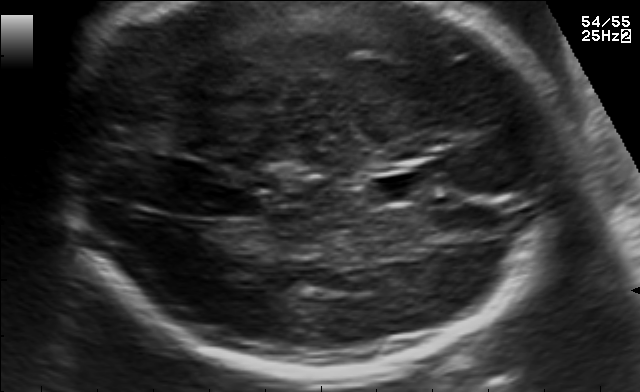
Fetal brain, trans-thalamic plane. Give [x1,y1,x2,y2] bounding boxes for each visible structure among: CSP, LV.

CSP: [371,169,433,206]